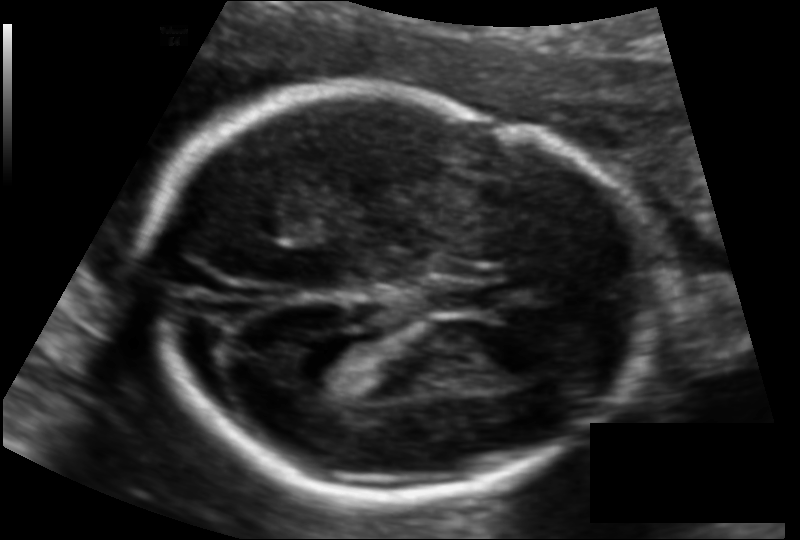
Fetal head ultrasound. Image width: 93.9 mm. Where is the lateral ventricle?

Lateral ventricle bounding box: [284,325,372,396]